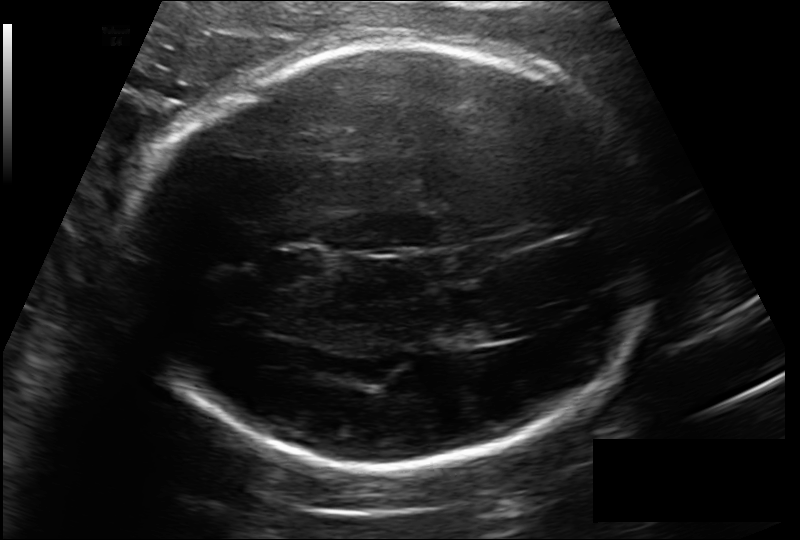
What is the fetal head circumference? Image width is 148.1 mm.

280.2 mm